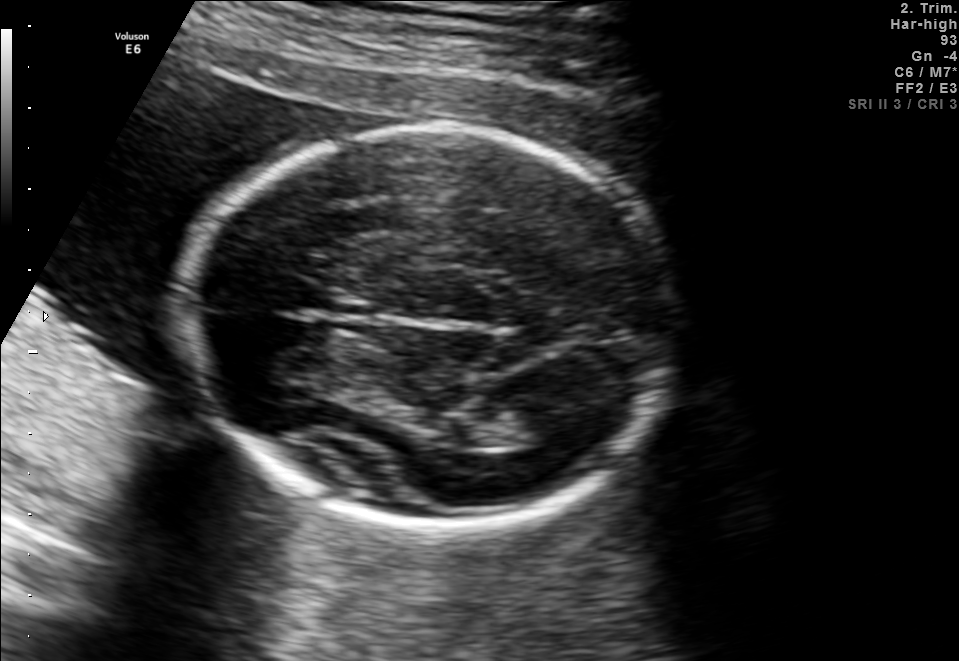
Fetal brain, trans-thalamic plane. Locate the fetal head and, if visible, the cavum septum pellucidum (CSP) and lateral ventricle (LV). Give bounding boxes as [x1,y1,x2,y2].

Head: [183,127,676,522]
Lateral ventricle: [490,405,578,450]